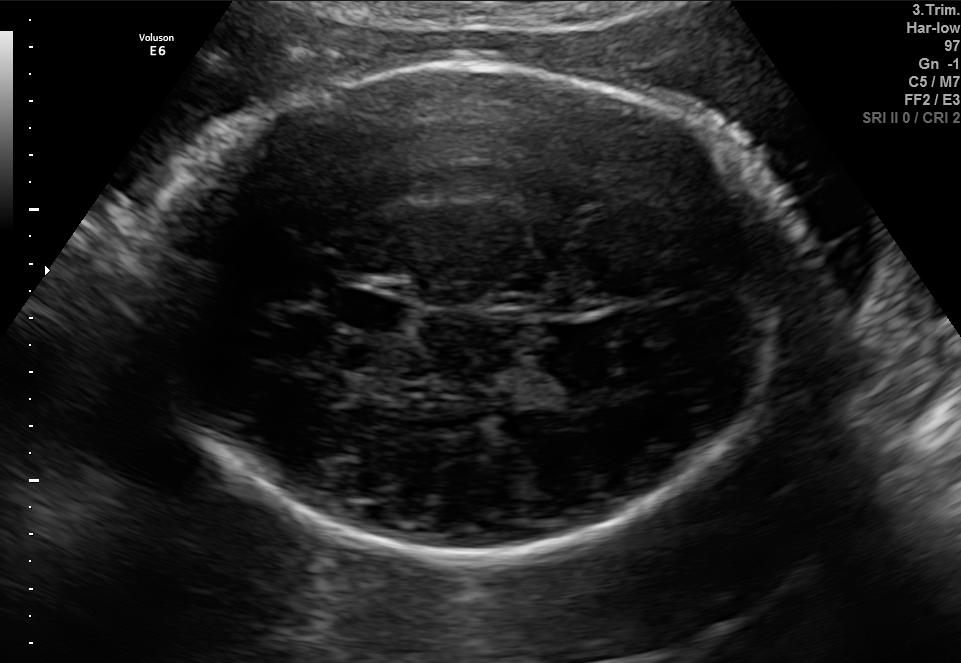
In this fetal brain, trans-thalamic plane, give bounding boxes for the head outline, cavum septum pellucidum (CSP), and lateral ventricle (LV), where visible.

Head: [145,60,788,559]
CSP: [331,284,405,337]